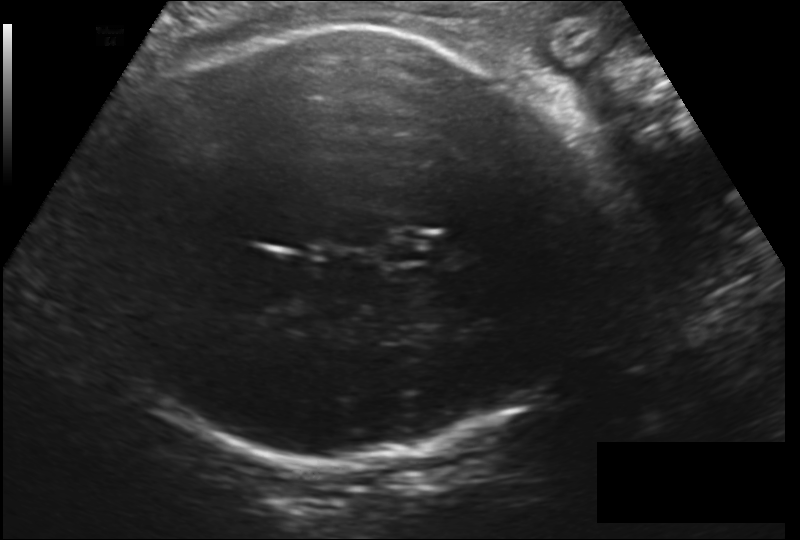
In this fetal head ultrasound, give bounding boxes for the head outline, cavum septum pellucidum (CSP), and lateral ventricle (LV), where visible. Image width: 169.8 mm.

Head: [93,27,609,466]